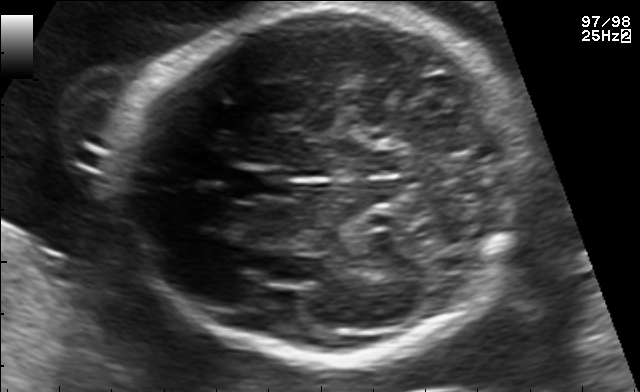
Fetal brain, trans-thalamic plane. Locate the cavum septum pellucidum.

CSP: [228,171,289,197]